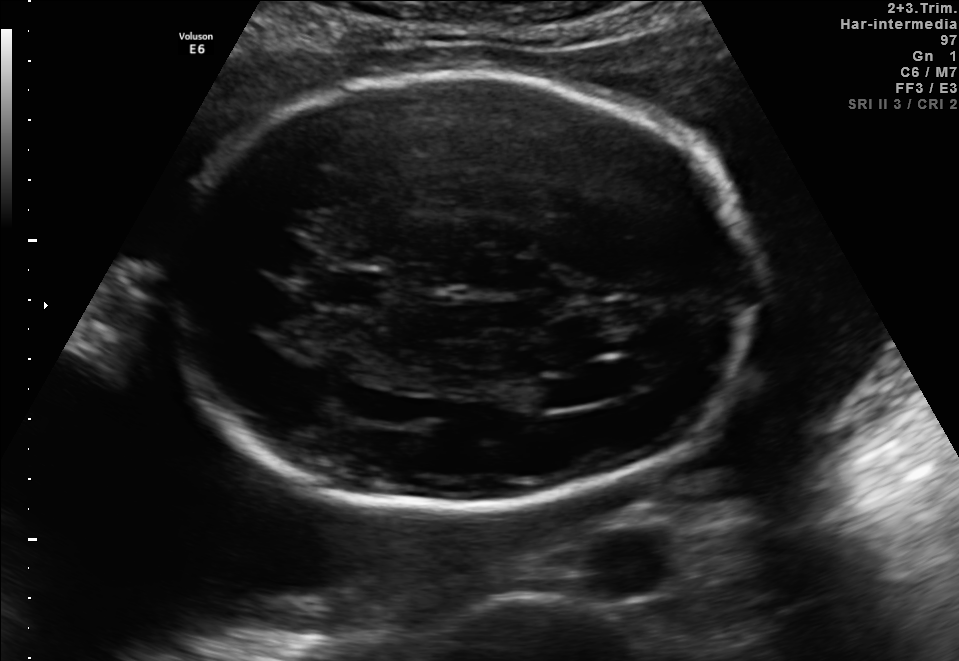
Fetal brain, trans-ventricular plane. Where is the cavum septum pellucidum?

CSP bounding box: [314,267,377,308]